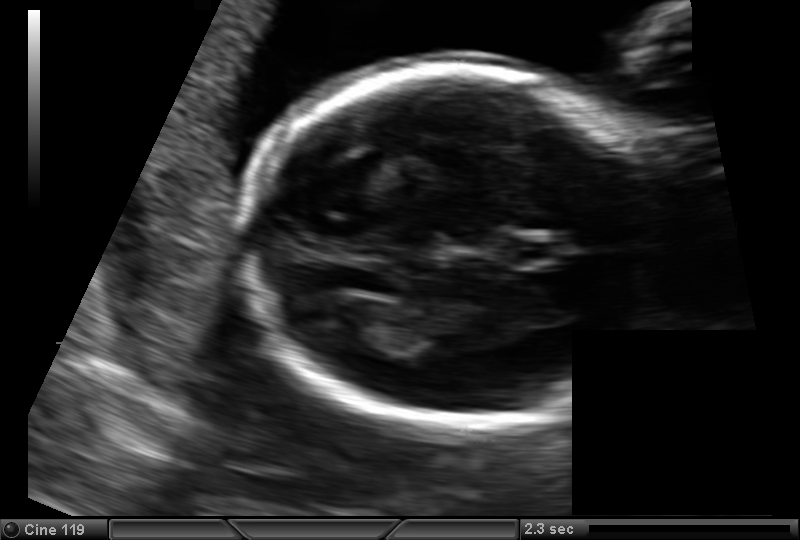
Fetal head ultrasound. Image width: 103.2 mm. Where is the cavum septum pellucidum?

CSP bounding box: [507,234,562,269]